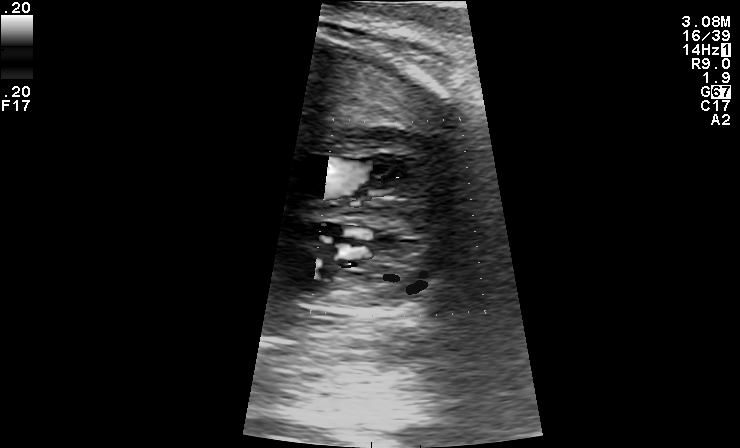
Which standard ultrasound plane is shown: fetal abdomen, fetal brain, fetal femur, fetal thorax, maternal cervix, or other? If it's fetal brain and one of the three standard brain planes (trans-thalamic, trans-cerebellum, trans-ventricular), name which.

Other